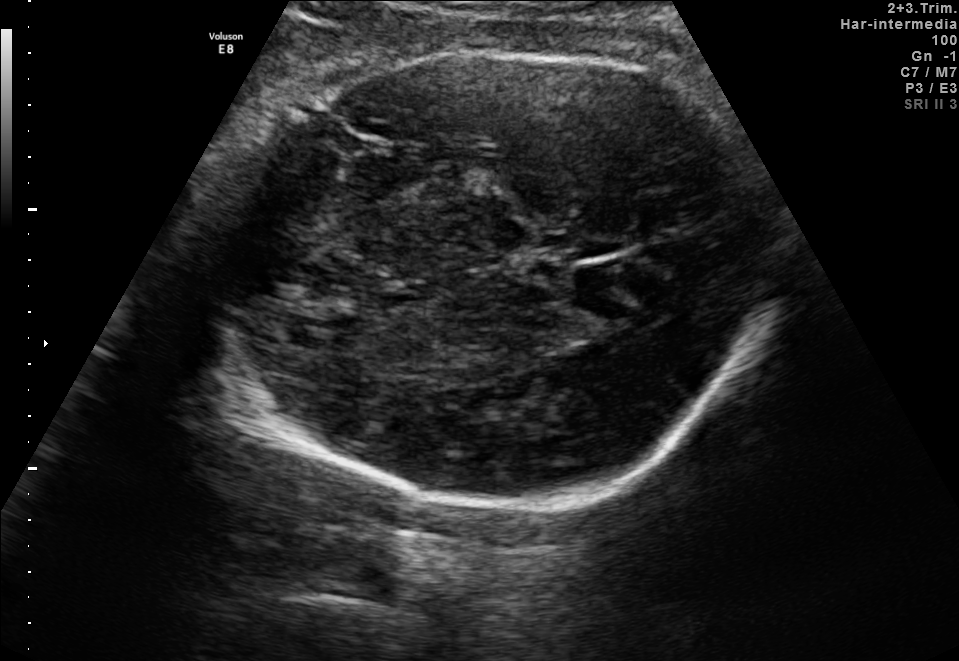
Fetal brain, trans-thalamic plane. Where is the fetal head?

Head bounding box: [206,44,779,519]